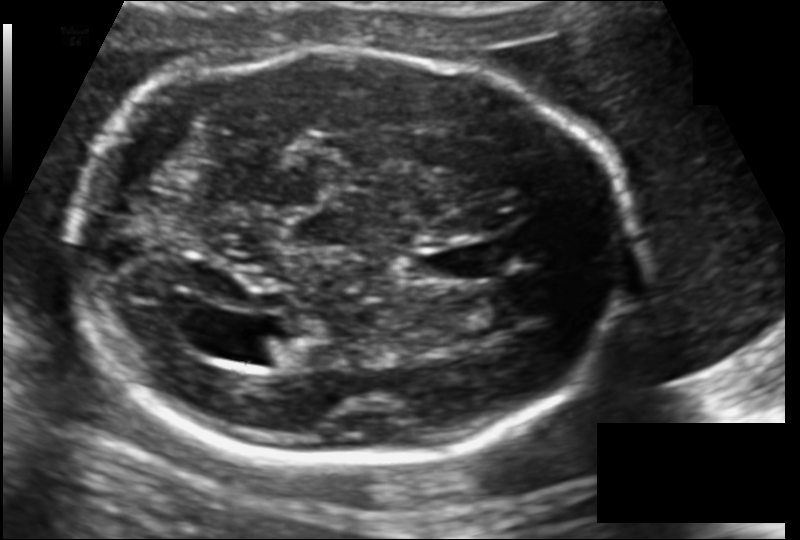
In this fetal head ultrasound, give the bounding box of the lateral ventricle. Image width: 110.0 mm.

[240,328,306,372]